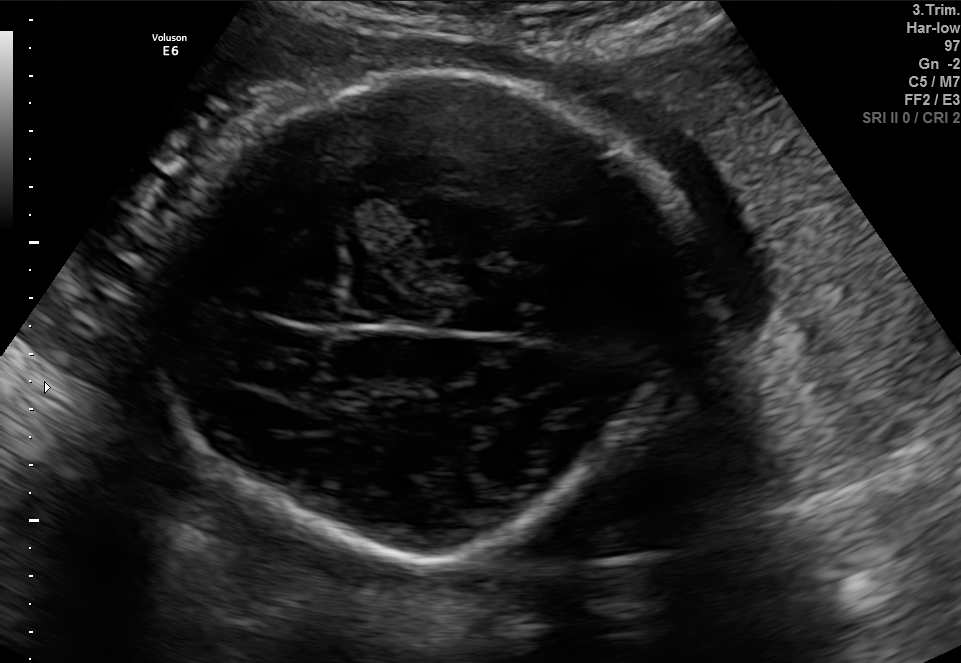
Fetal brain, trans-thalamic plane. Give [x1,y1,x2,y2] bounding boxes for each visible structure among: fetal head, CSP, LV.

Head: [172,58,674,561]